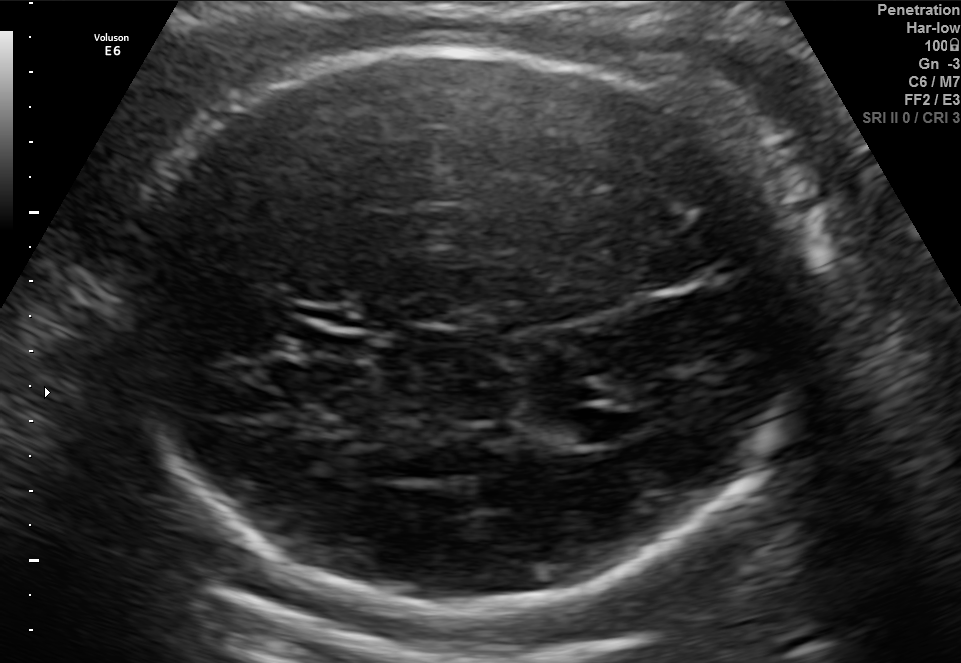
Fetal brain, trans-ventricular plane. Give [x1,y1,x2,y2] bounding boxes for each visible structure among: fetal head, CSP, LV.

Head: [101,38,832,615]
CSP: [292,294,370,341]
Lateral ventricle: [556,404,626,446]